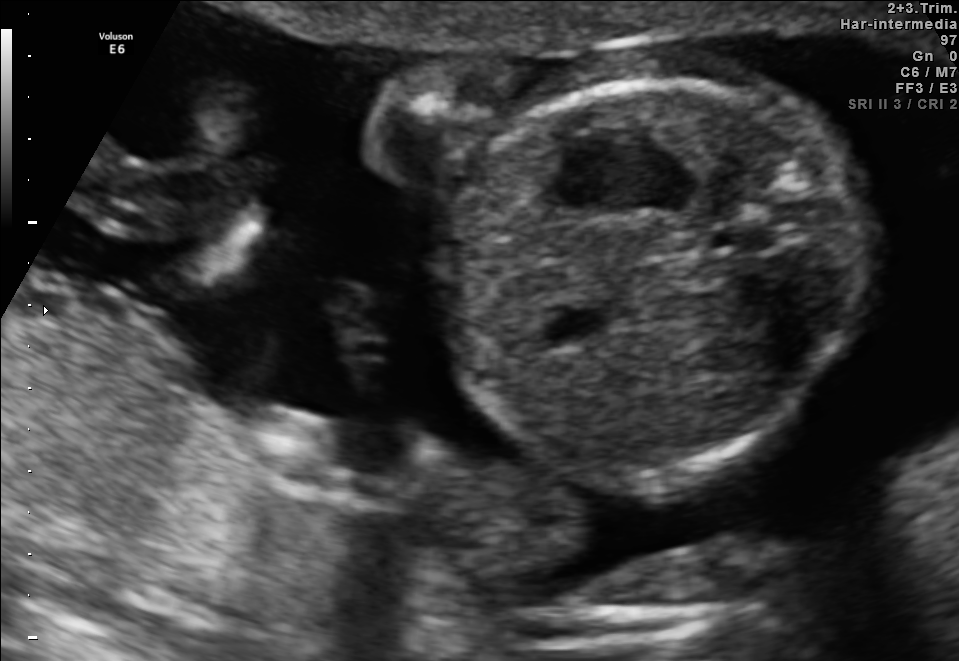
Identify the standard plane in this ultrasound image: fetal abdomen, fetal brain, fetal femur, fetal thorax, maternal cervix, or other. If it's fetal brain and one of the three standard brain planes (trans-thalamic, trans-cerebellum, trans-ventricular), name which.

Fetal abdomen